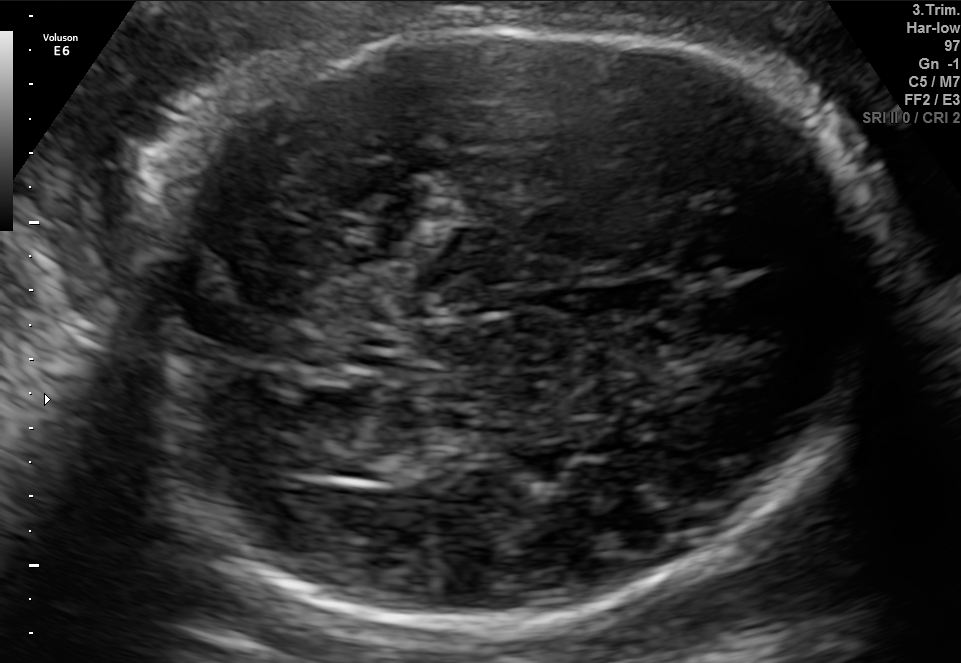
Fetal brain, trans-thalamic plane. Locate the fetal head and, if visible, the cavum septum pellucidum (CSP) and lateral ventricle (LV). Give bounding boxes as [x1,y1,x2,y2].

Head: [146,24,879,631]
Lateral ventricle: [305,428,416,486]